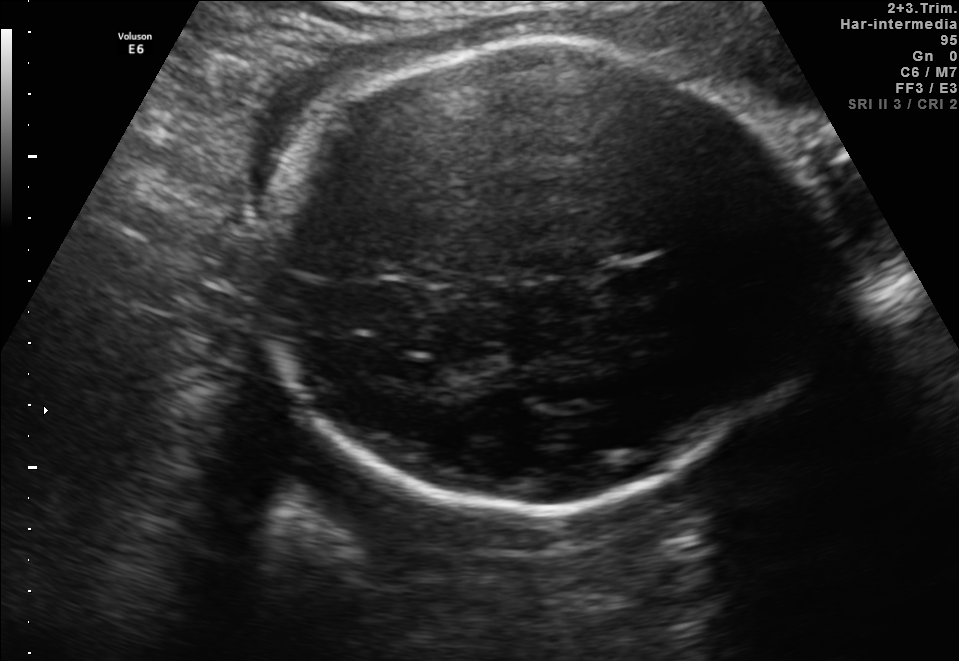
Fetal brain, trans-thalamic plane. Where is the cavum septum pellucidum?

CSP bounding box: [607,255,675,300]